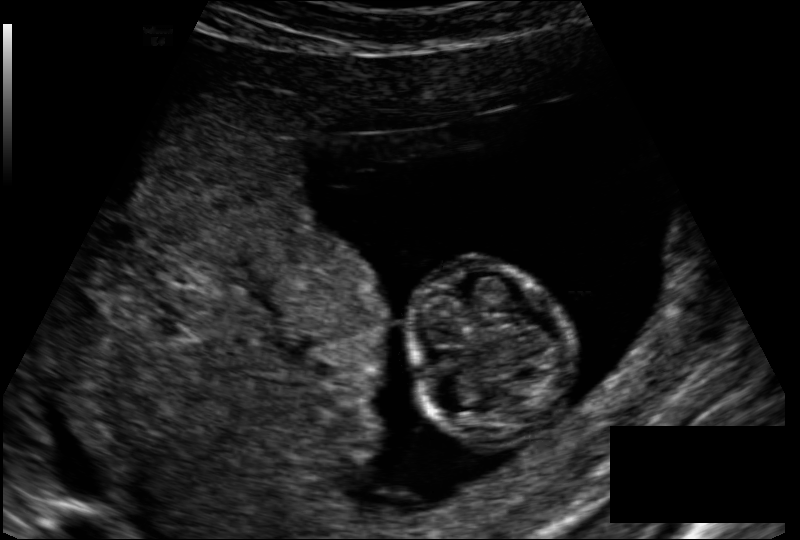
In this fetal head ultrasound, give the bounding box of the fetal head. Image width: 102.1 mm.

[408,260,567,439]